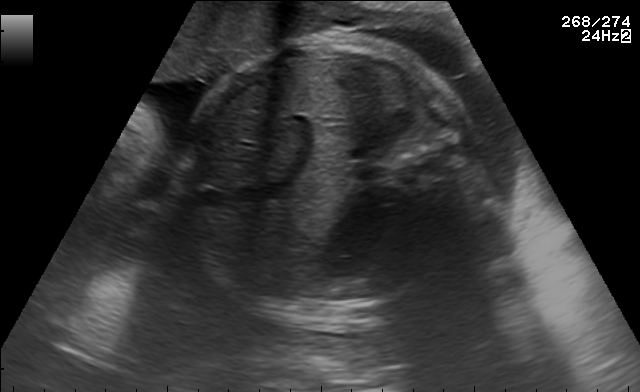
Identify the standard plane in this ultrasound image: fetal abdomen, fetal brain, fetal femur, fetal thorax, maternal cervix, or other. If it's fetal brain and one of the three standard brain planes (trans-thalamic, trans-cerebellum, trans-ventricular), name which.

Fetal abdomen